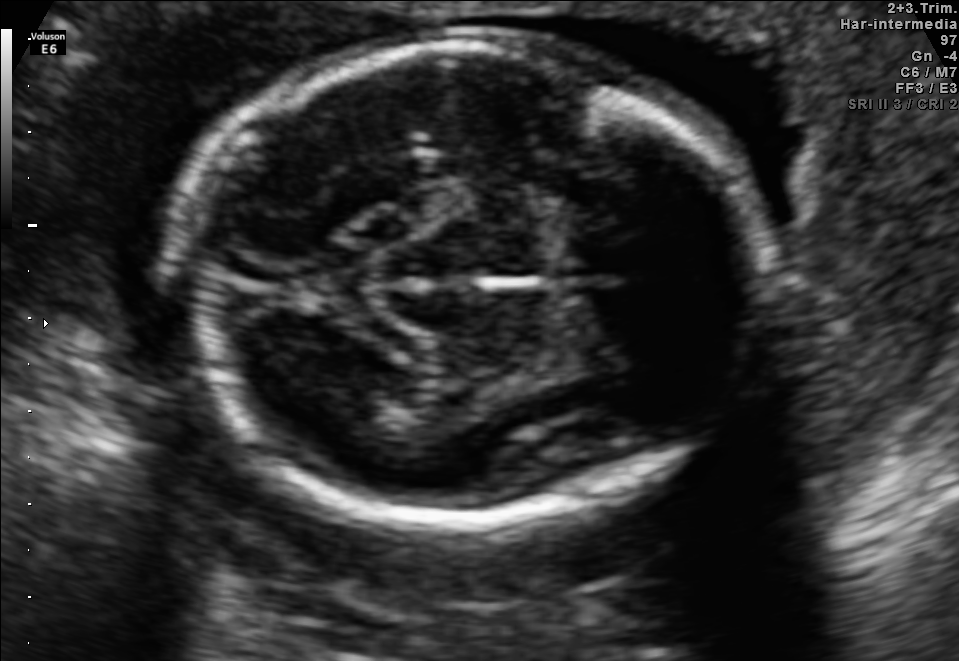
Fetal brain, trans-thalamic plane. Give [x1,y1,x2,y2] bounding boxes for each visible structure among: fetal head, CSP, LV.

Head: [184,35,759,524]